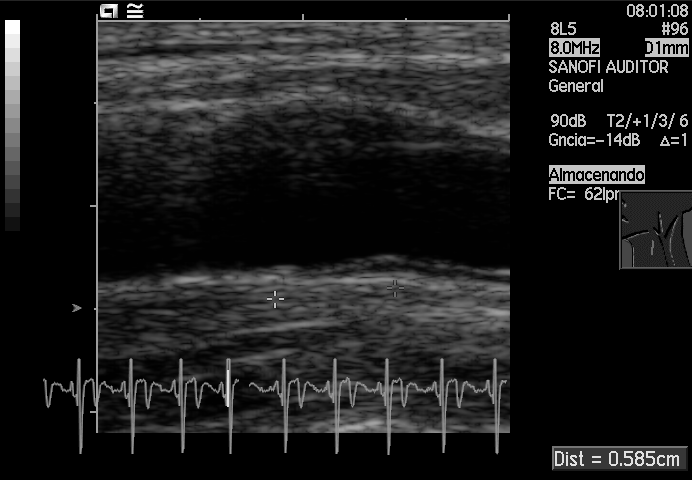
Identify the standard plane in this ultrasound image: fetal abdomen, fetal brain, fetal femur, fetal thorax, maternal cervix, or other. If it's fetal brain and one of the three standard brain planes (trans-thalamic, trans-cerebellum, trans-ventricular), name which.

Other